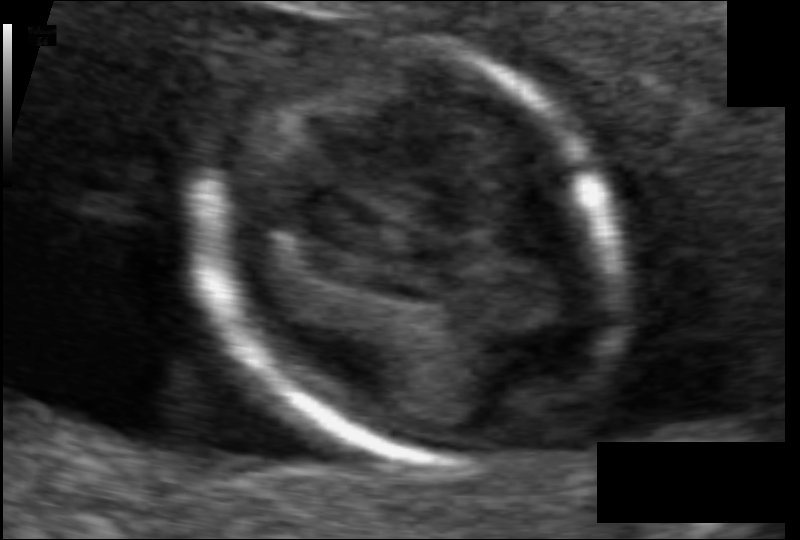
Estimate the fetal head circumference from this 2D ultrasound.

Head circumference: 82.6 mm (image width 48.9 mm).